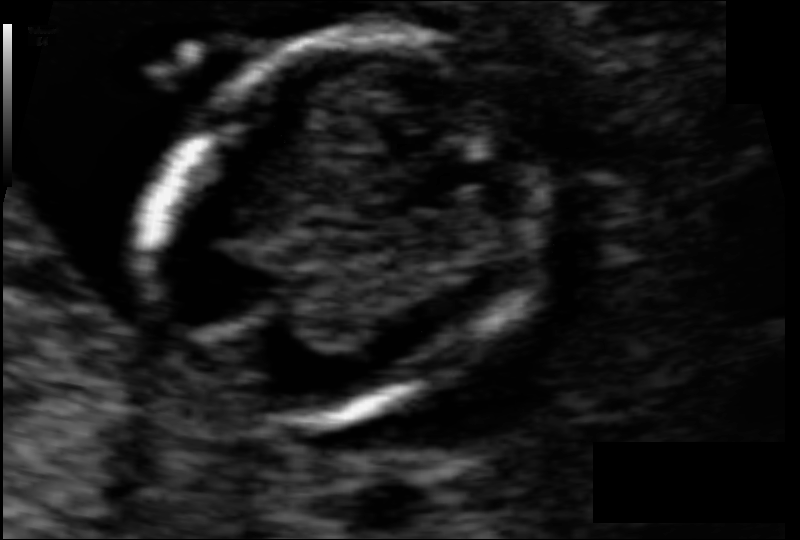
Estimate the fetal head circumference from this 2D ultrasound. Image width: 48.5 mm.

Head circumference: 79.0 mm.